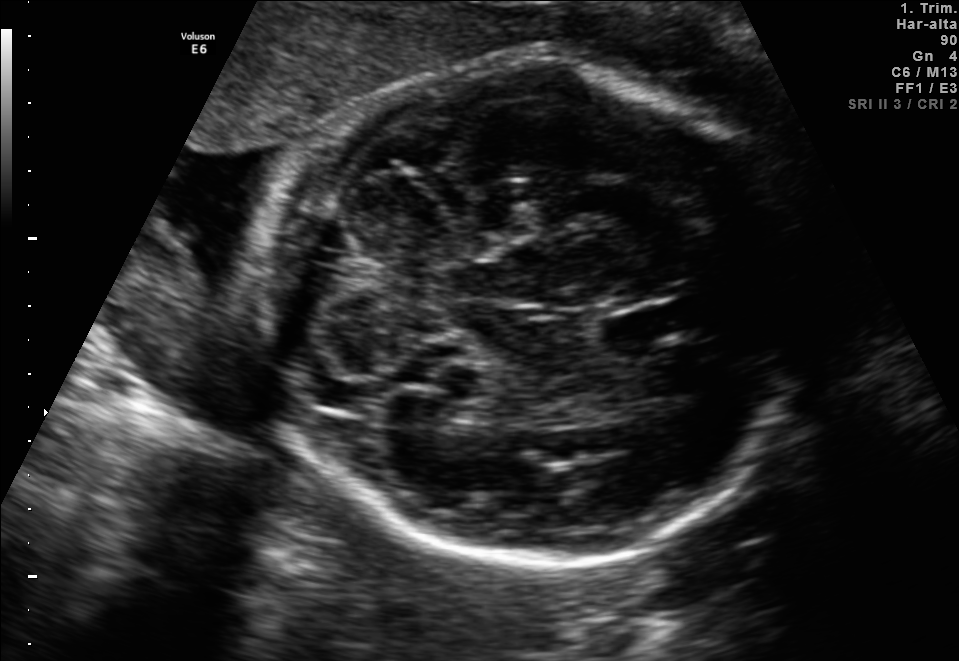
Fetal brain, trans-cerebellum plane. Where is the cavum septum pellucidum?

CSP bounding box: [594,299,681,354]